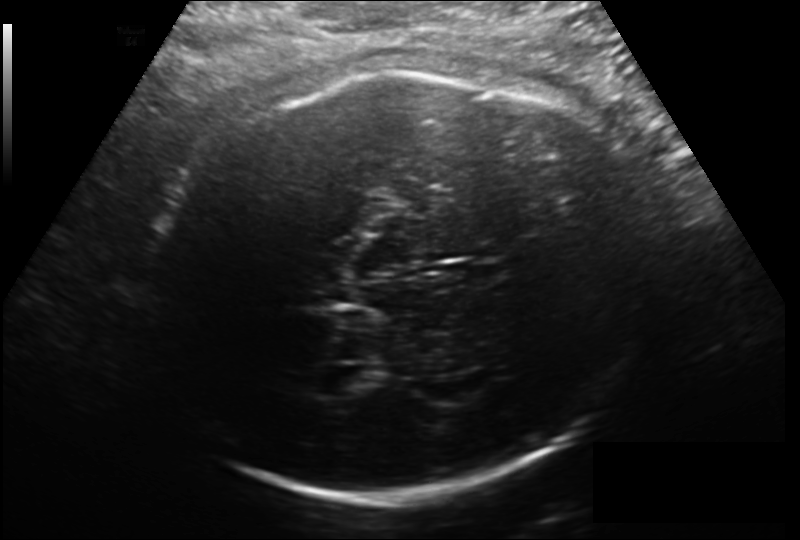
Estimate the fetal head circumference from this 2D ultrasound. Image width: 164.8 mm.

Head circumference: 314.1 mm.